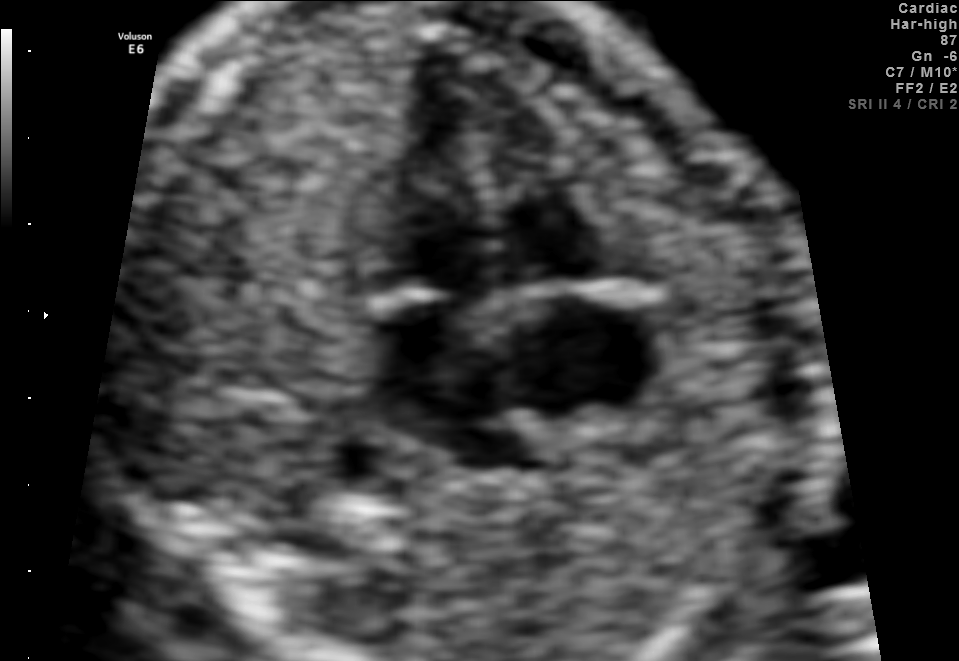
Which standard ultrasound plane is shown: fetal abdomen, fetal brain, fetal femur, fetal thorax, maternal cervix, or other? If it's fetal brain and one of the three standard brain planes (trans-thalamic, trans-cerebellum, trans-ventricular), name which.

Fetal thorax